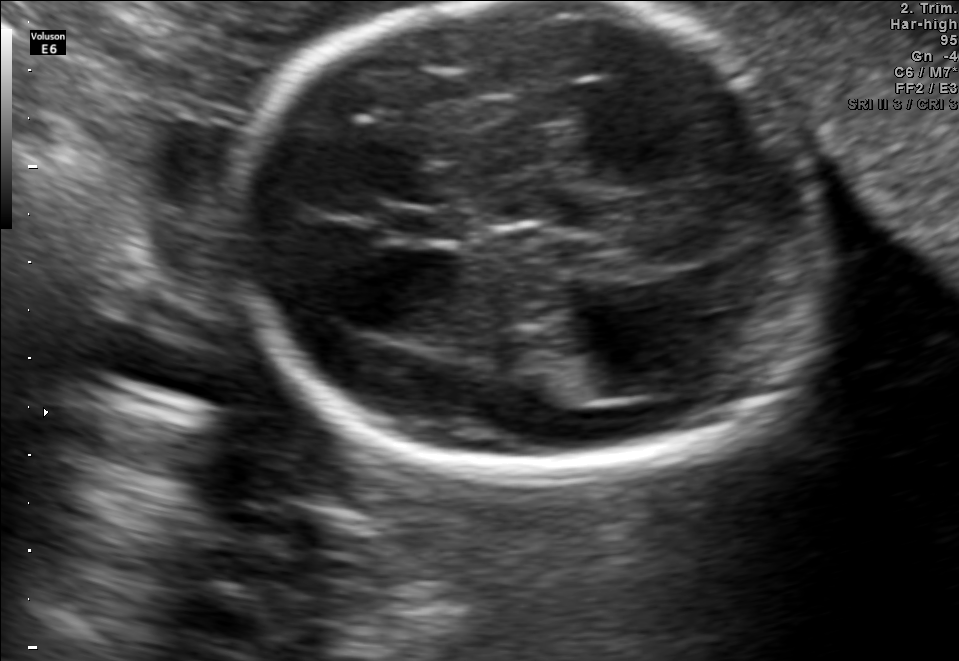
In this fetal brain, trans-thalamic plane, give the bounding box of the fetal head.

[230,2,823,479]